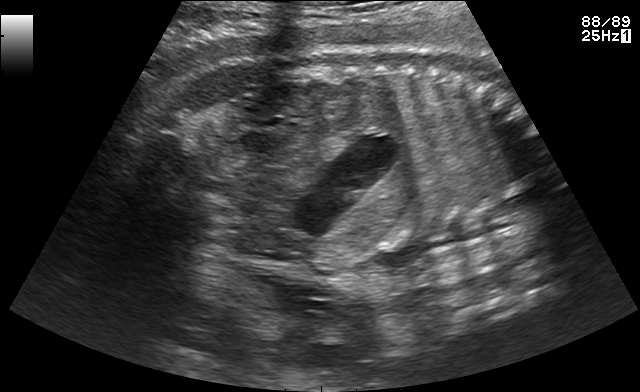
Classify this ultrasound image as one of these — fetal abdomen, fetal brain, fetal femur, fetal thorax, maternal cervix, or other. If it's fetal brain and one of the three standard brain planes (trans-thalamic, trans-cerebellum, trans-ventricular), name which.

Other